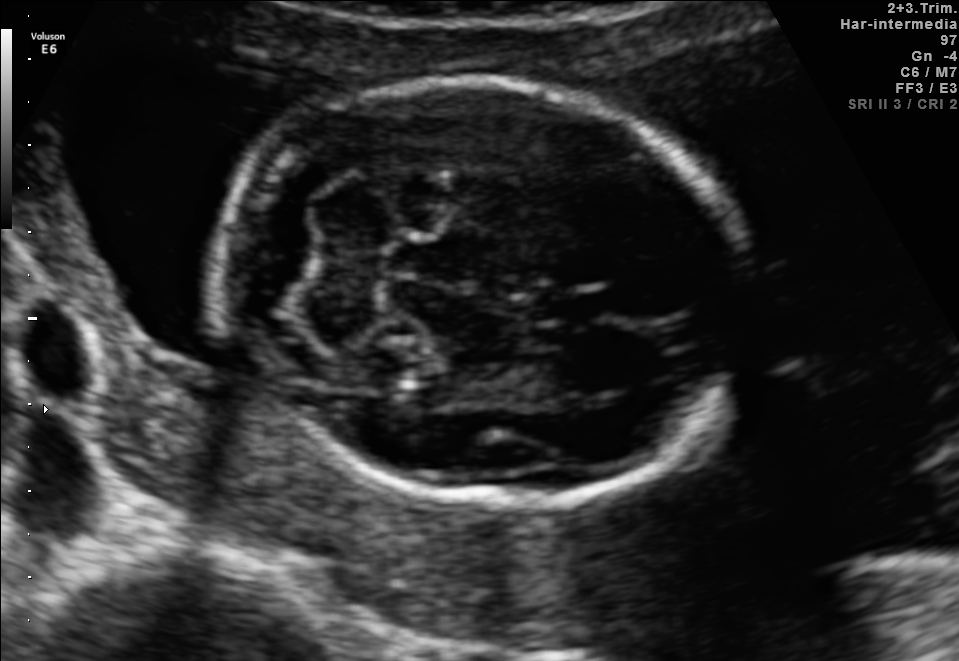
Classify this ultrasound image as one of these — fetal abdomen, fetal brain, fetal femur, fetal thorax, maternal cervix, or other. If it's fetal brain and one of the three standard brain planes (trans-thalamic, trans-cerebellum, trans-ventricular), name which.

Fetal brain (trans-cerebellum plane)